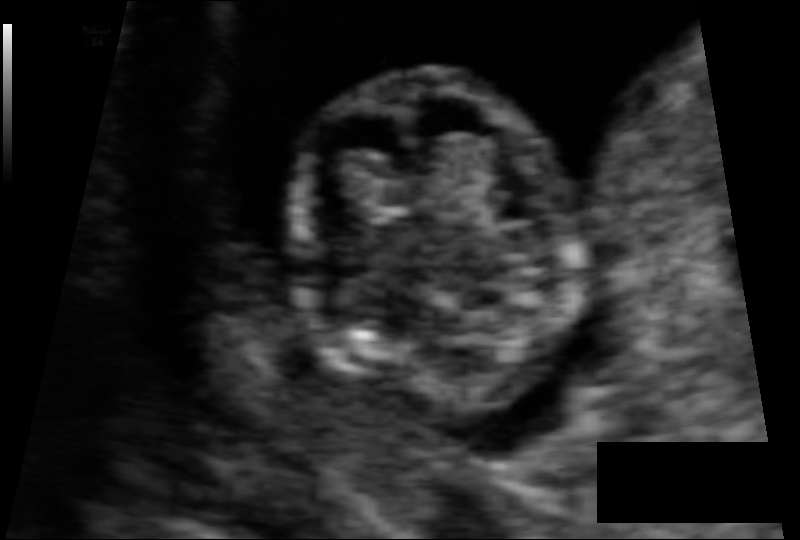
Fetal head ultrasound. Image width: 52.5 mm. Locate the fetal head.

Head: [289,70,585,427]